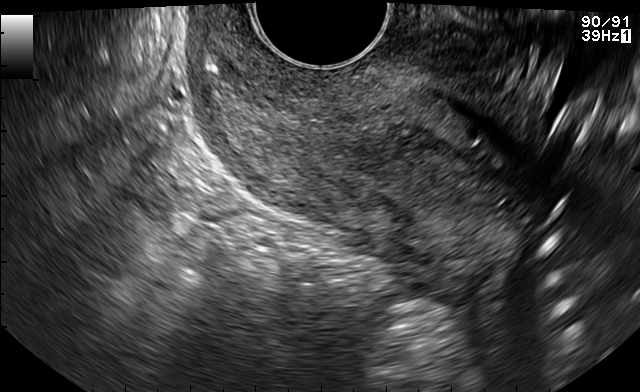
Classify this ultrasound image as one of these — fetal abdomen, fetal brain, fetal femur, fetal thorax, maternal cervix, or other. If it's fetal brain and one of the three standard brain planes (trans-thalamic, trans-cerebellum, trans-ventricular), name which.

Maternal cervix